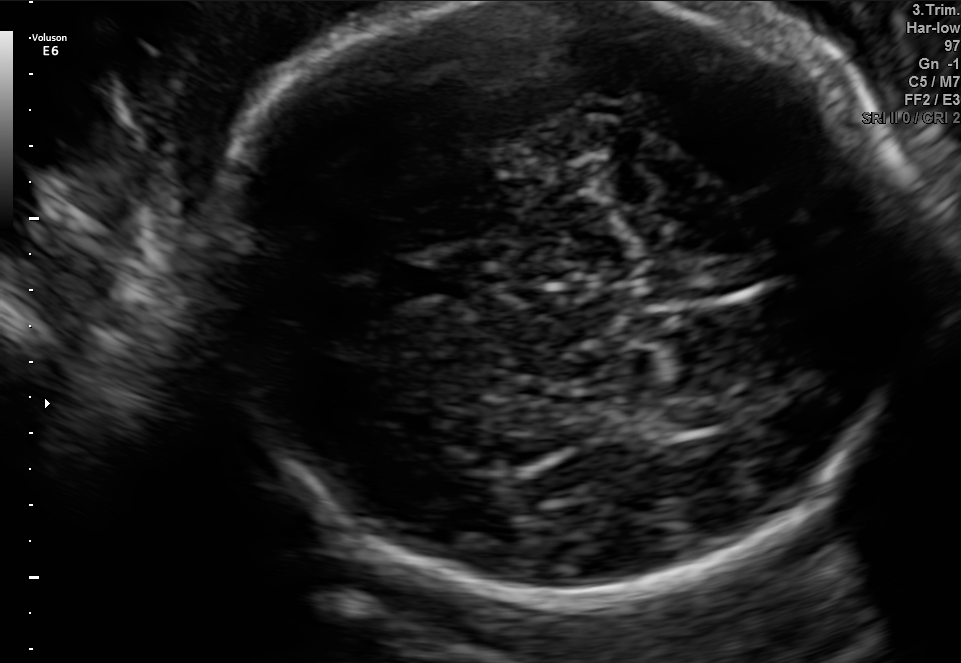
Fetal brain, trans-thalamic plane. Locate the fetal head and, if visible, the cavum septum pellucidum (CSP) and lateral ventricle (LV). Give bounding boxes as [x1,y1,x2,y2].

Head: [217,1,910,588]
CSP: [396,258,487,305]
Lateral ventricle: [654,393,727,439]